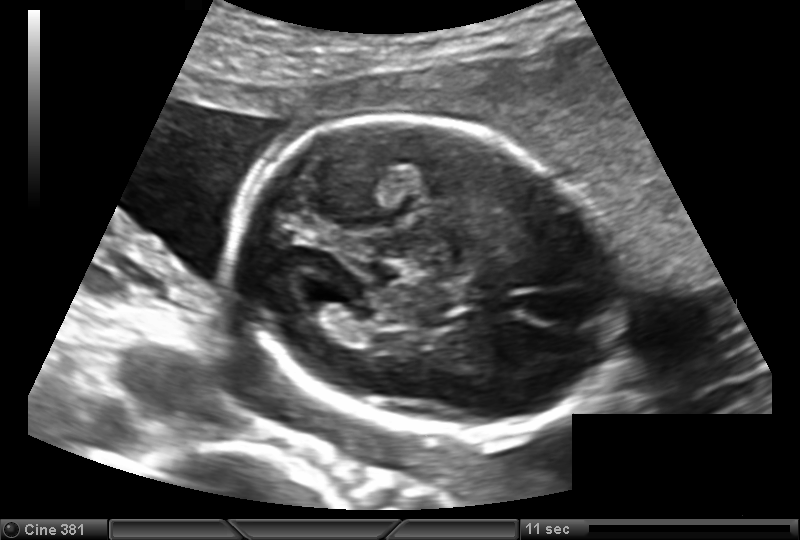
In this fetal head ultrasound, give bounding boxes for the head outline, cavum septum pellucidum (CSP), and lateral ventricle (LV), where visible. Image width: 111.0 mm.

Head: [234,119,620,439]
Lateral ventricle: [292,276,351,335]